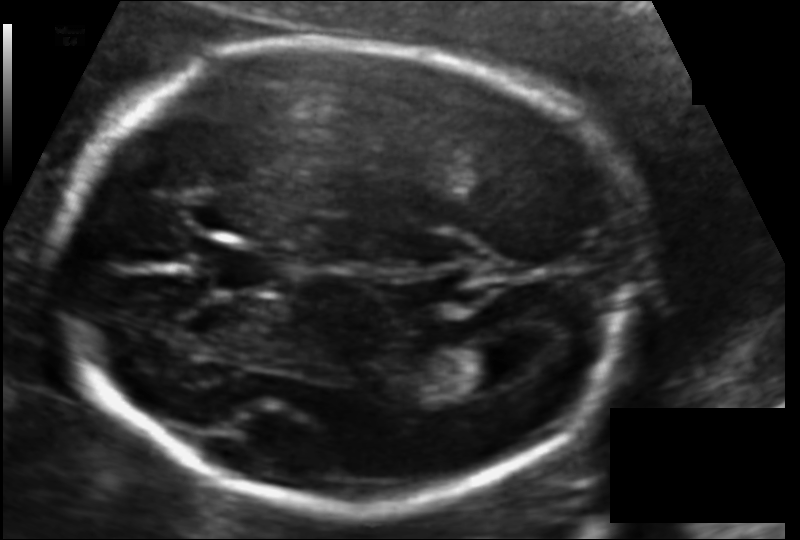
In this fetal head ultrasound, give the bounding box of the fetal head. Image width: 92.7 mm.

[57,42,631,508]